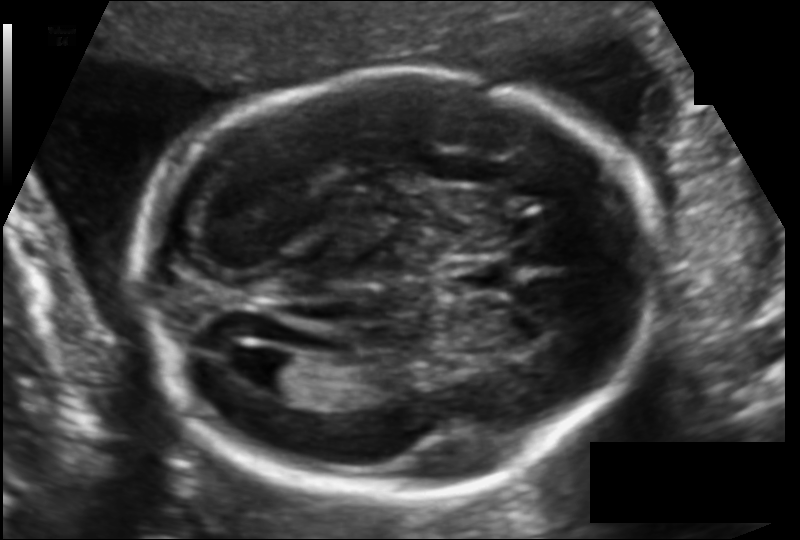
In this fetal head ultrasound, give the bounding box of the fetal head. Image width: 97.1 mm.

[138,70,659,491]